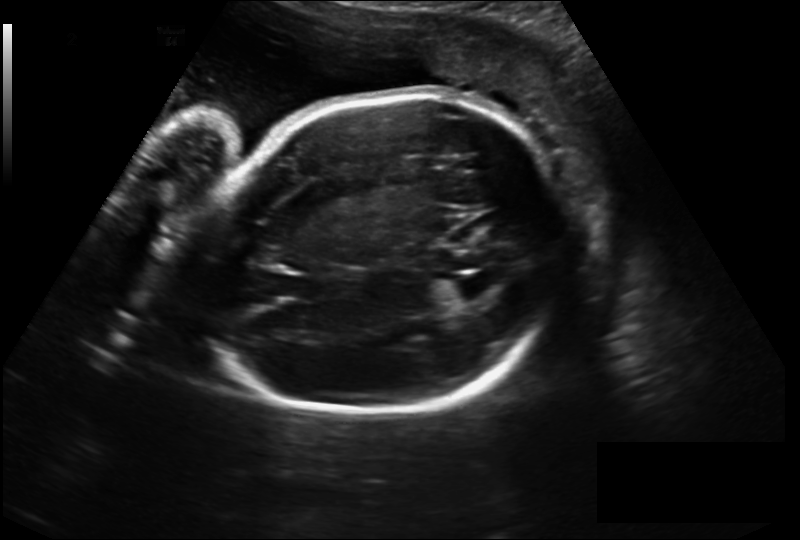
Fetal head ultrasound. Image width: 184.2 mm. Locate the lateral ventricle.

Lateral ventricle: [449,267,501,306]